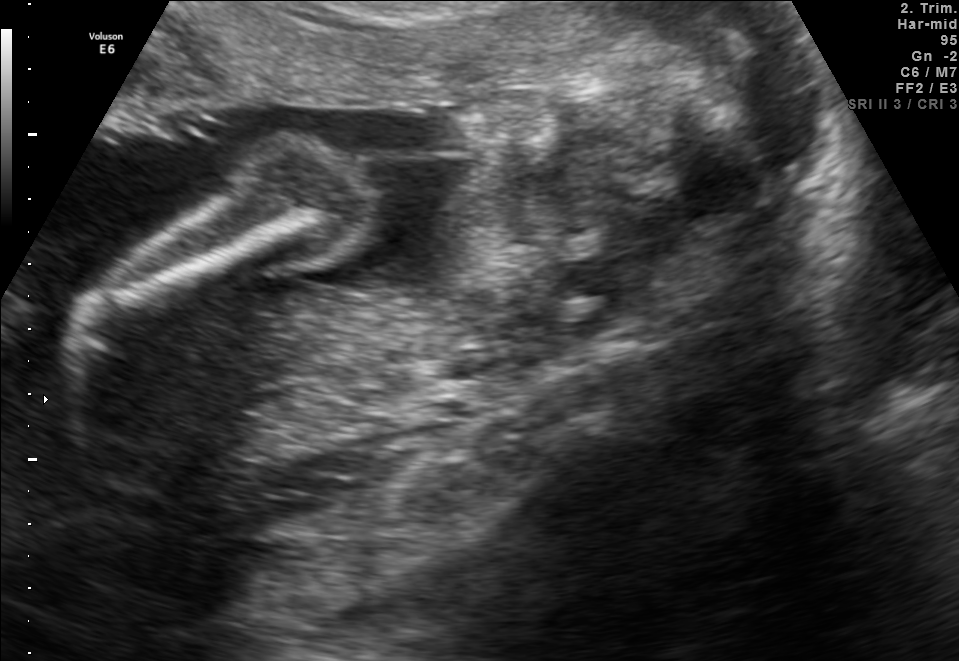
Identify the standard plane in this ultrasound image: fetal abdomen, fetal brain, fetal femur, fetal thorax, maternal cervix, or other. If it's fetal brain and one of the three standard brain planes (trans-thalamic, trans-cerebellum, trans-ventricular), name which.

Other